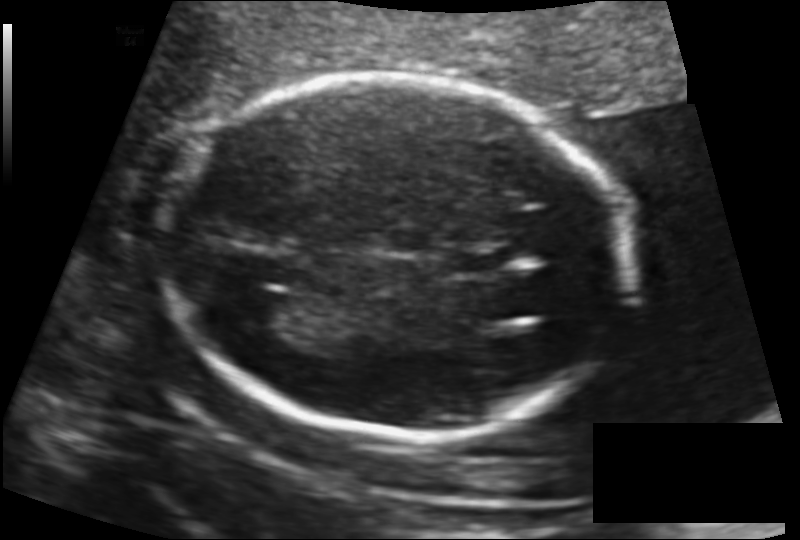
Estimate the fetal head circumference from this 2D ultrasound.

Head circumference: 175.8 mm (image width 104.1 mm).